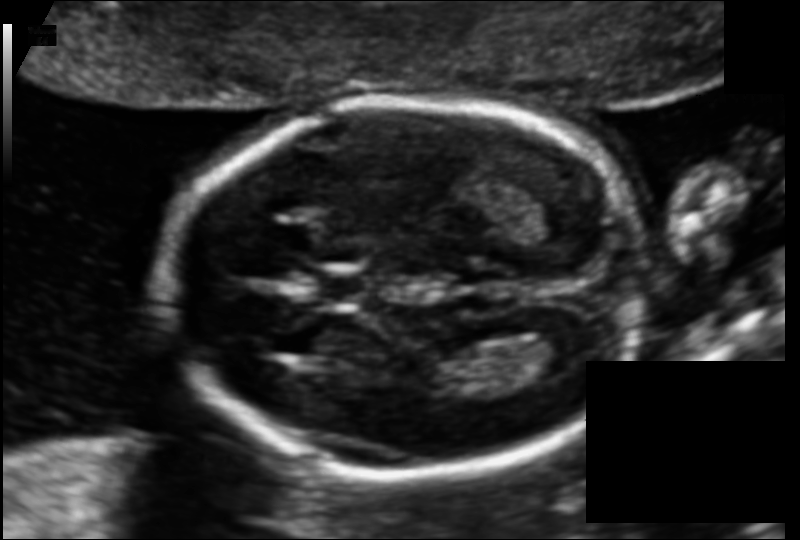
Fetal head ultrasound. Image width: 87.9 mm. Locate the lateral ventricle.

Lateral ventricle: [512,315,591,384]